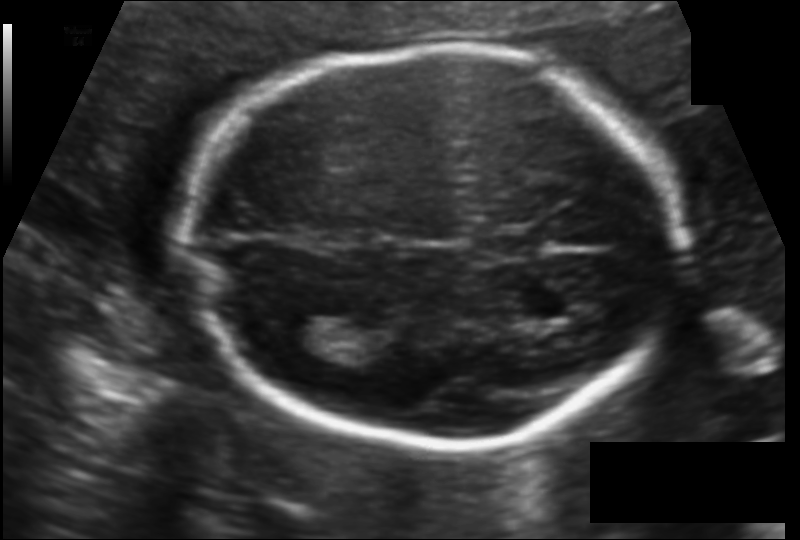
In this fetal head ultrasound, give the bounding box of the cavum septum pellucidum. Image width: 99.4 mm.

[478,226,544,262]